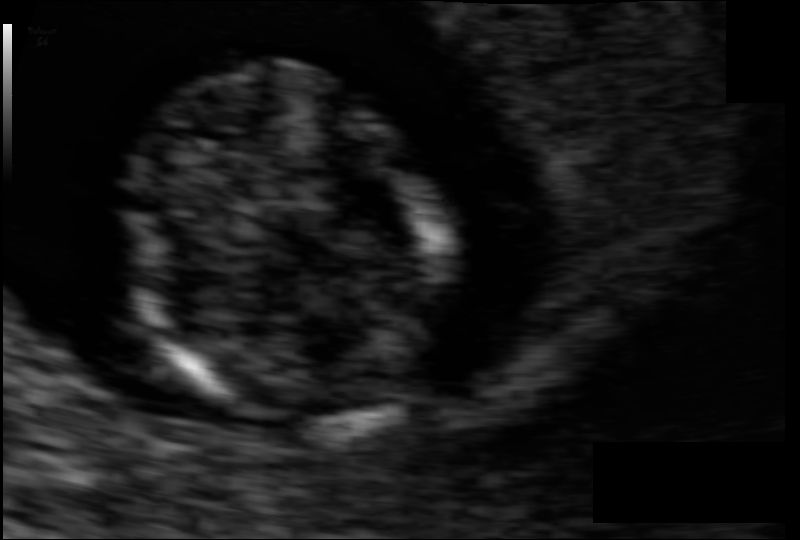
Fetal head ultrasound. Image width: 51.3 mm. Give [x1,y1,x2,y2] bounding boxes for each visible structure among: fetal head, CSP, LV.

Head: [123,75,450,429]